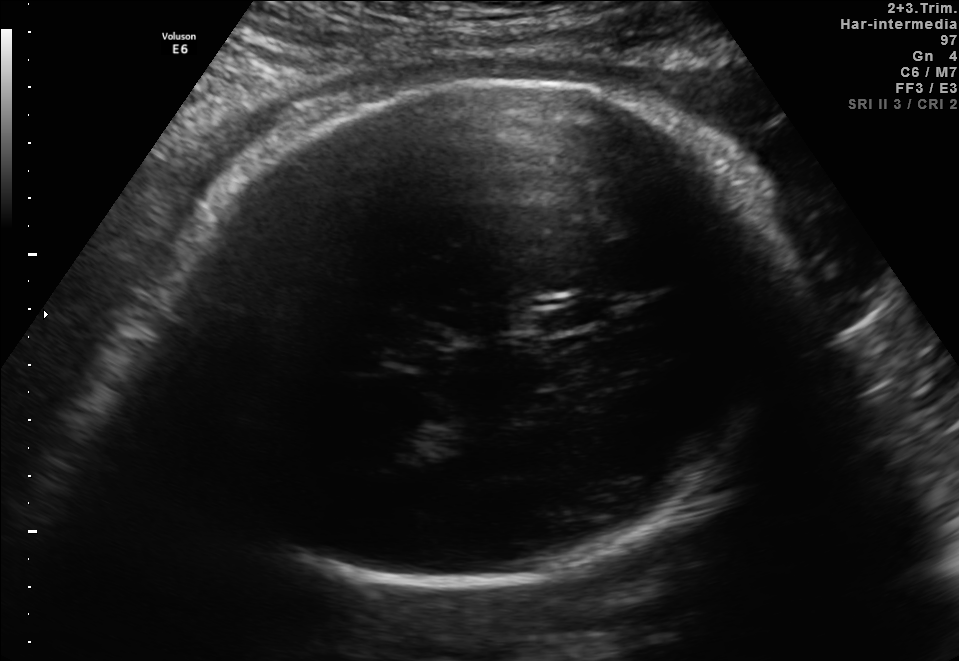
In this fetal brain, trans-thalamic plane, give bounding boxes for the head outline, cavum septum pellucidum (CSP), and lateral ventricle (LV), where visible.

Head: [162,80,797,583]
CSP: [529,300,601,336]